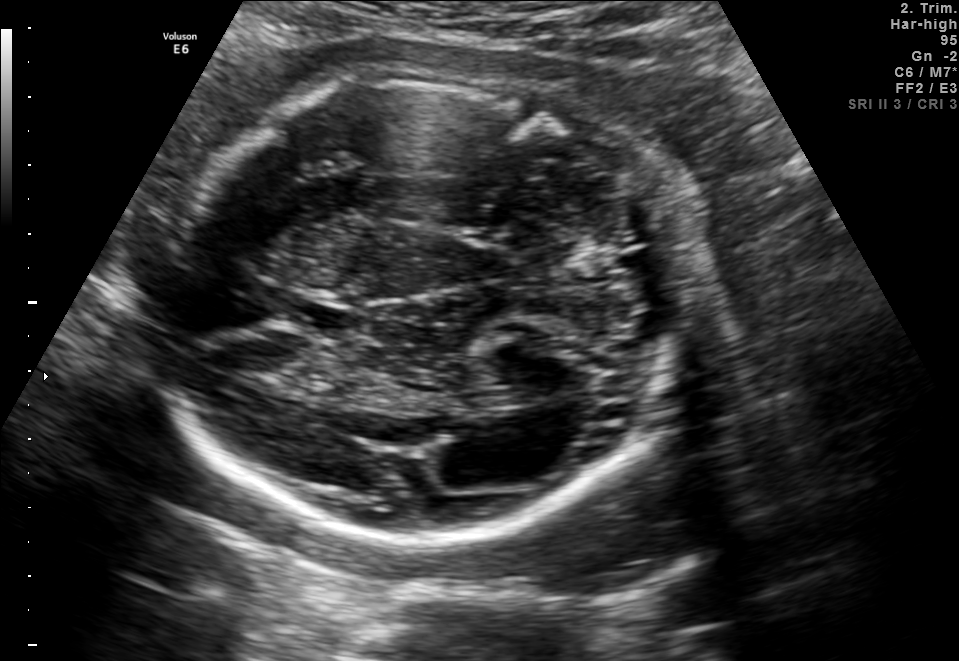
In this fetal brain, trans-thalamic plane, give the bounding box of the fetal head.

[156,73,679,538]